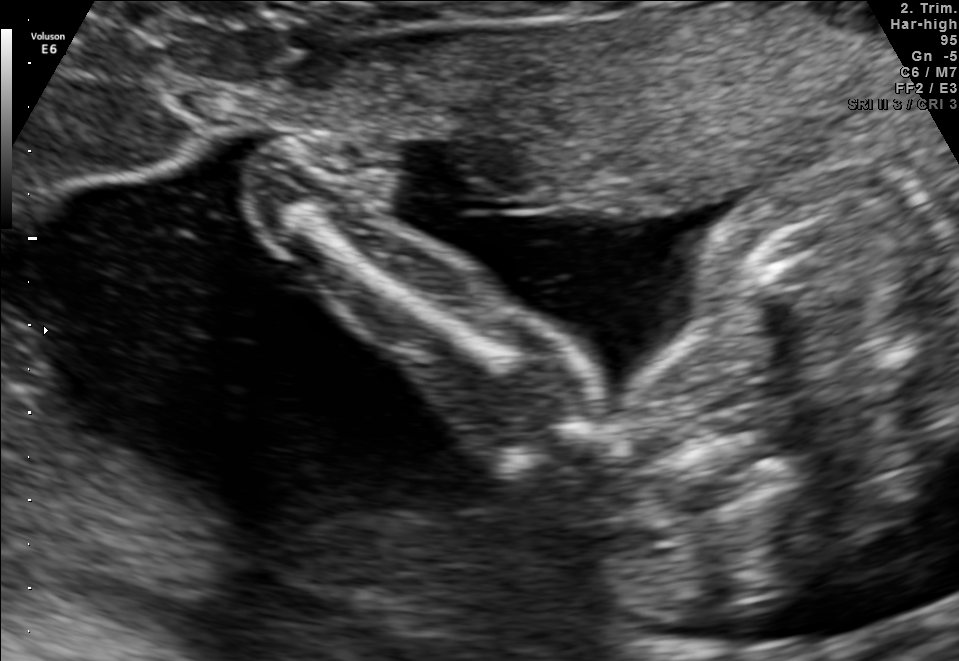
Which standard ultrasound plane is shown: fetal abdomen, fetal brain, fetal femur, fetal thorax, maternal cervix, or other? If it's fetal brain and one of the three standard brain planes (trans-thalamic, trans-cerebellum, trans-ventricular), name which.

Other